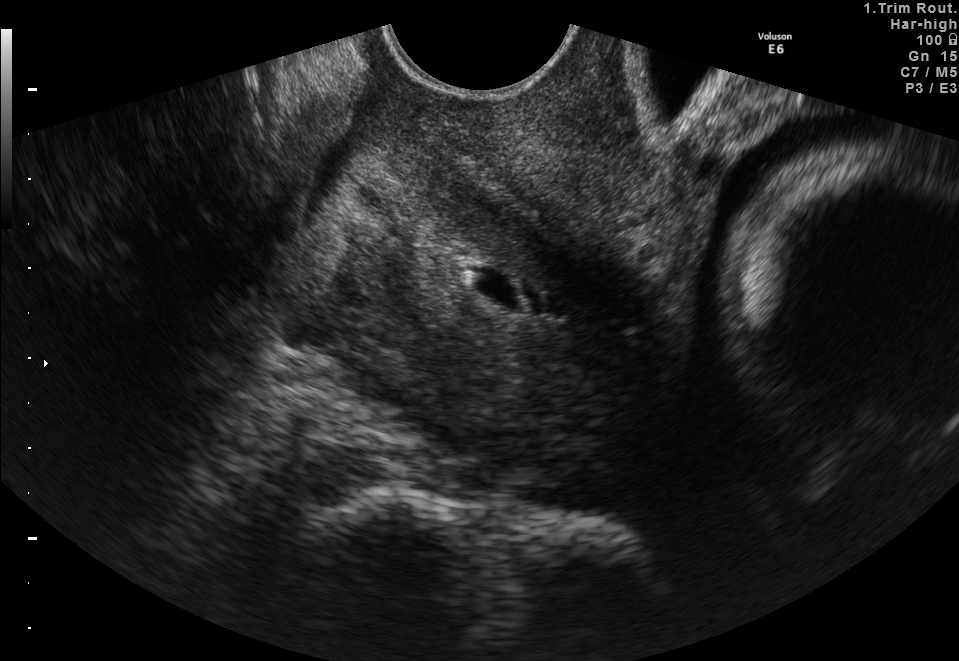
Identify the standard plane in this ultrasound image: fetal abdomen, fetal brain, fetal femur, fetal thorax, maternal cervix, or other. If it's fetal brain and one of the three standard brain planes (trans-thalamic, trans-cerebellum, trans-ventricular), name which.

Maternal cervix